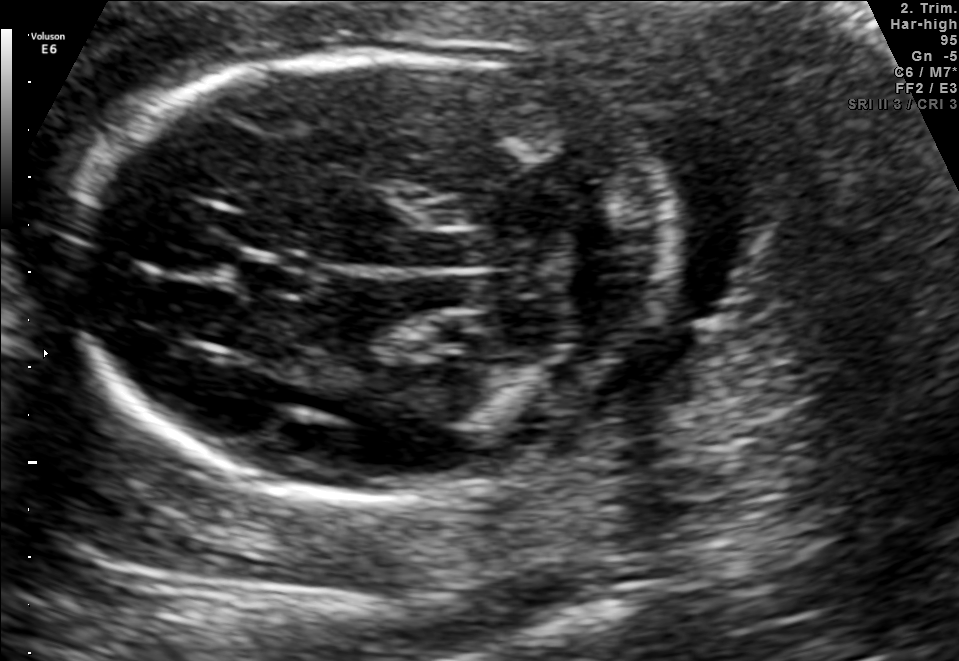
This is a 2D ultrasound frame. Does it show fetal abdomen, fetal brain, fetal femur, fetal thorax, maternal cervix, or other? If it's fetal brain and one of the three standard brain planes (trans-thalamic, trans-cerebellum, trans-ventricular), name which.

Fetal brain (trans-cerebellum plane)